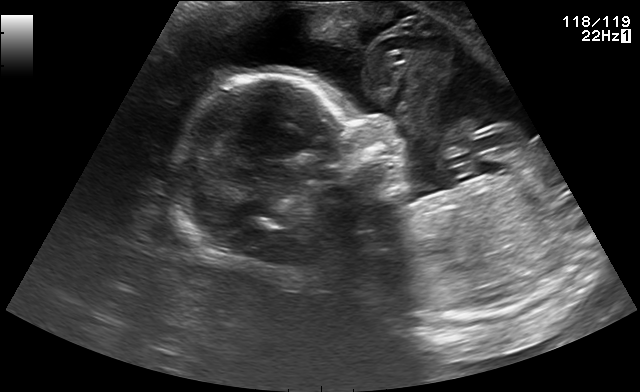
Which standard ultrasound plane is shown: fetal abdomen, fetal brain, fetal femur, fetal thorax, maternal cervix, or other? If it's fetal brain and one of the three standard brain planes (trans-thalamic, trans-cerebellum, trans-ventricular), name which.

Other